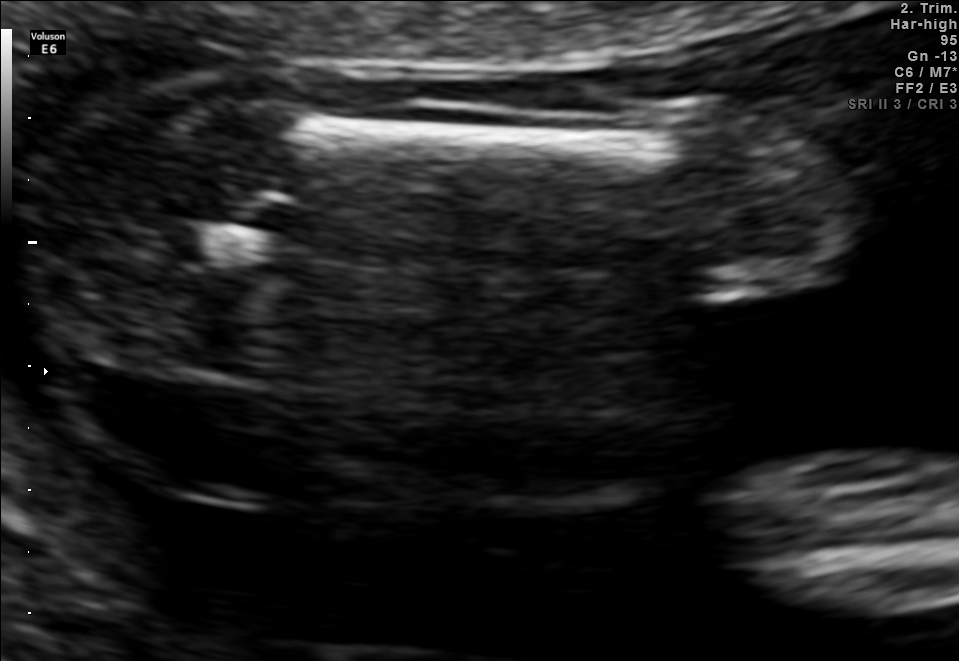
Which standard ultrasound plane is shown: fetal abdomen, fetal brain, fetal femur, fetal thorax, maternal cervix, or other? If it's fetal brain and one of the three standard brain planes (trans-thalamic, trans-cerebellum, trans-ventricular), name which.

Fetal femur